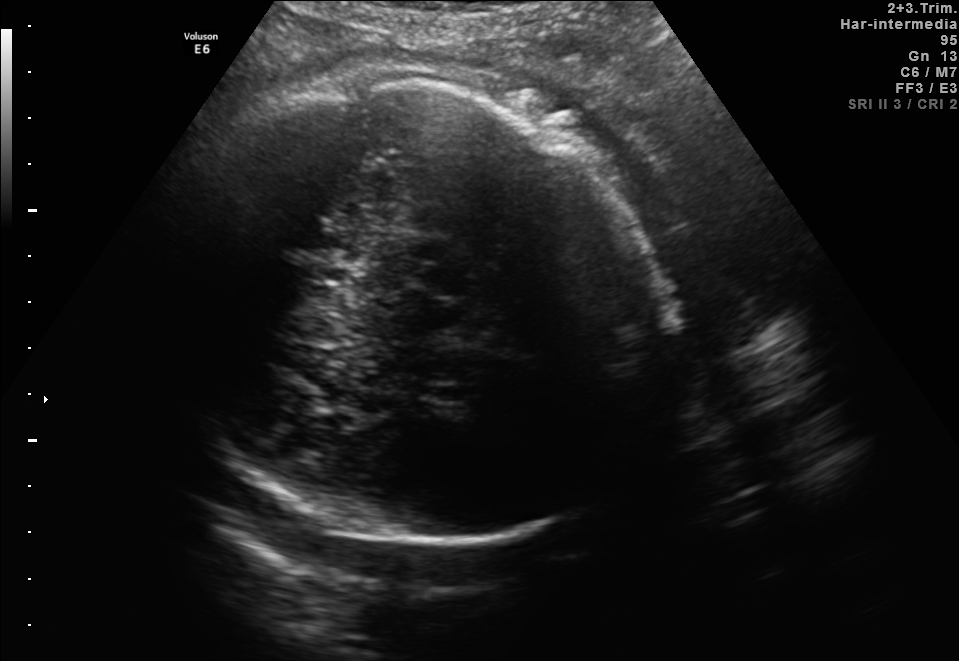
This is a 2D ultrasound frame. Does it show fetal abdomen, fetal brain, fetal femur, fetal thorax, maternal cervix, or other? If it's fetal brain and one of the three standard brain planes (trans-thalamic, trans-cerebellum, trans-ventricular), name which.

Fetal brain (trans-thalamic plane)